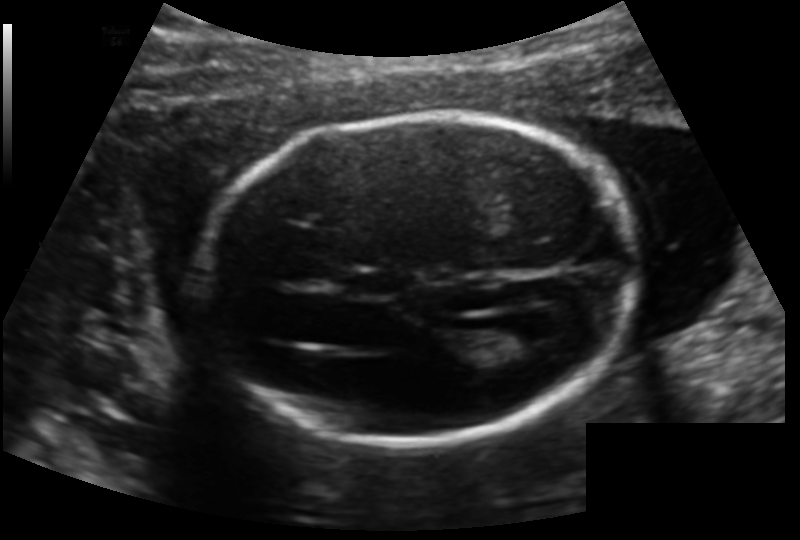
In this fetal head ultrasound, give bounding boxes for the head outline, cavum septum pellucidum (CSP), and lateral ventricle (LV), where visible. Image width: 112.1 mm.

Head: [203,114,637,444]
CSP: [348,270,401,297]
Lateral ventricle: [485,320,551,362]